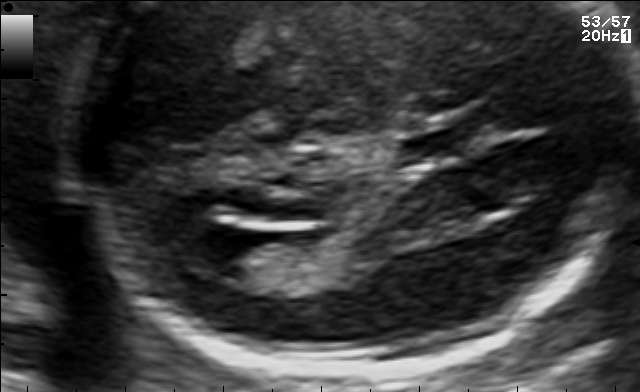
In this fetal brain, trans-ventricular plane, give the bounding box of the cavum septum pellucidum.

[396,123,469,170]